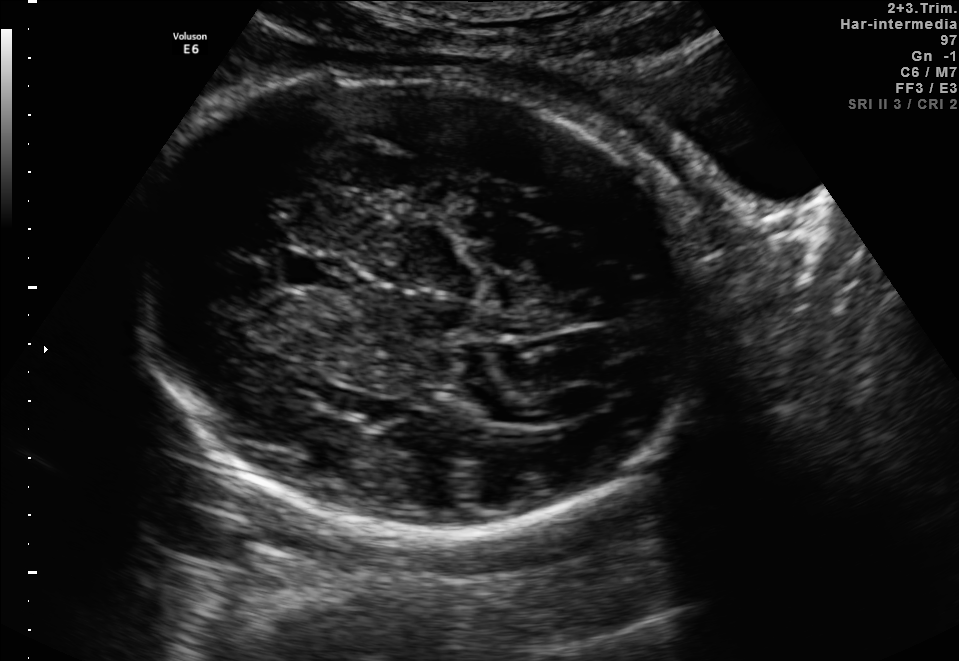
Fetal brain, trans-thalamic plane. Where is the fetal head?

Head bounding box: [122,60,701,535]